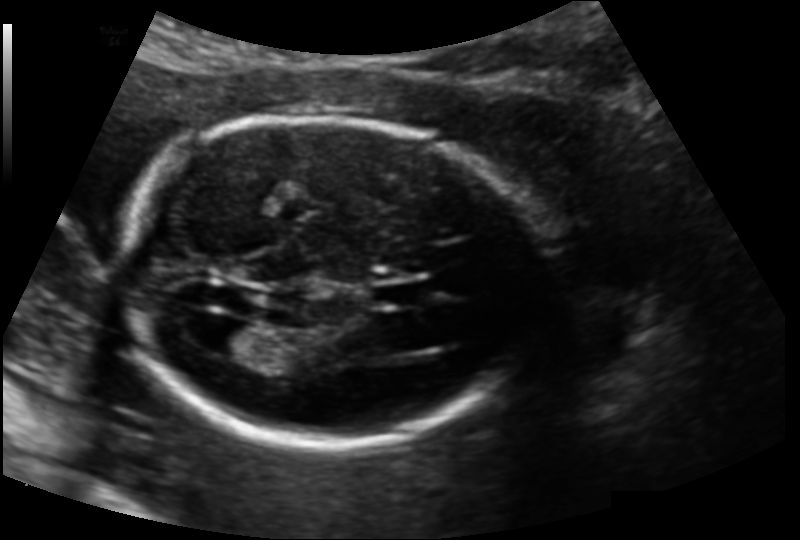
Fetal head ultrasound. Image width: 111.6 mm. Locate the cavum septum pellucidum.

CSP: [372,277,428,311]